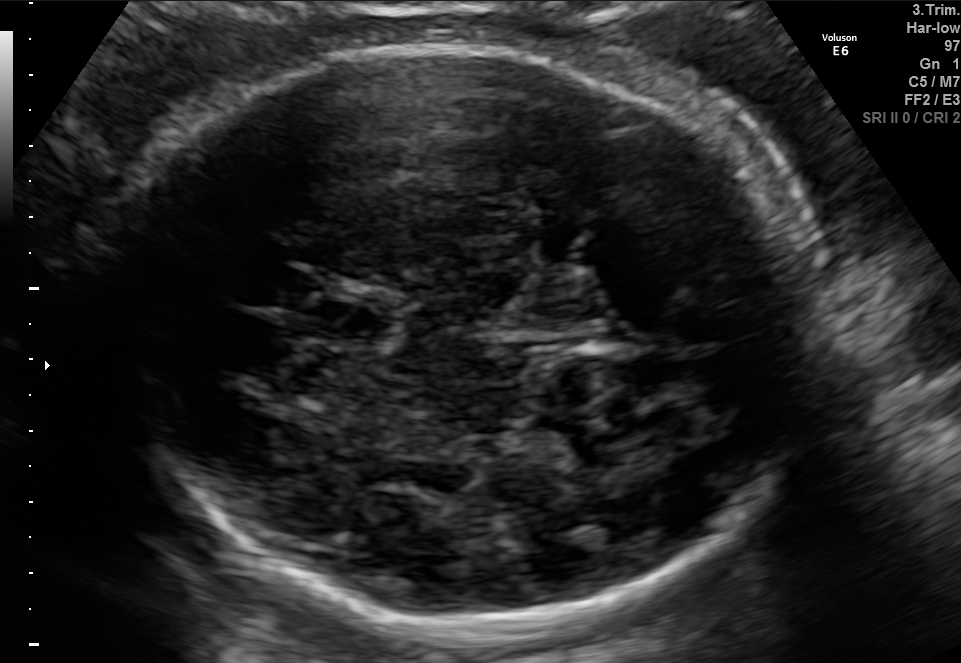
Fetal brain, trans-thalamic plane. Locate the cavum septum pellucidum.

CSP: [323,300,390,347]